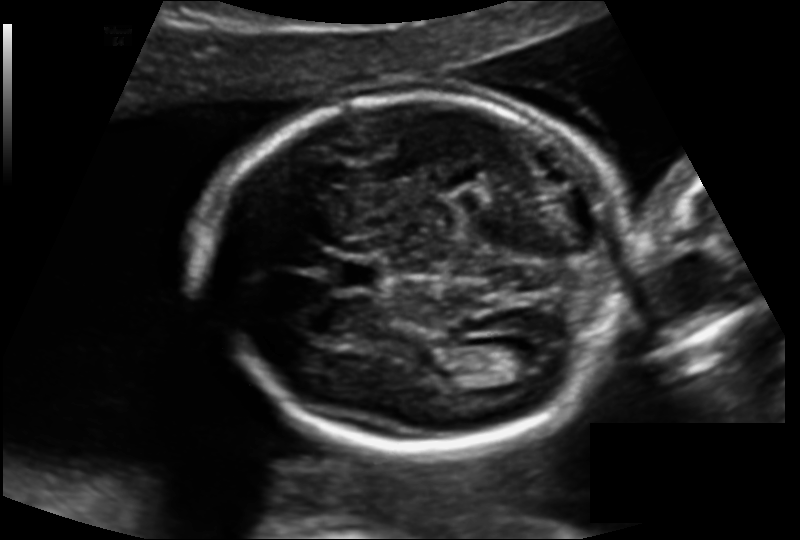
Fetal head ultrasound. Image width: 110.2 mm. Locate the cavum septum pellucidum.

CSP: [334,259,379,291]